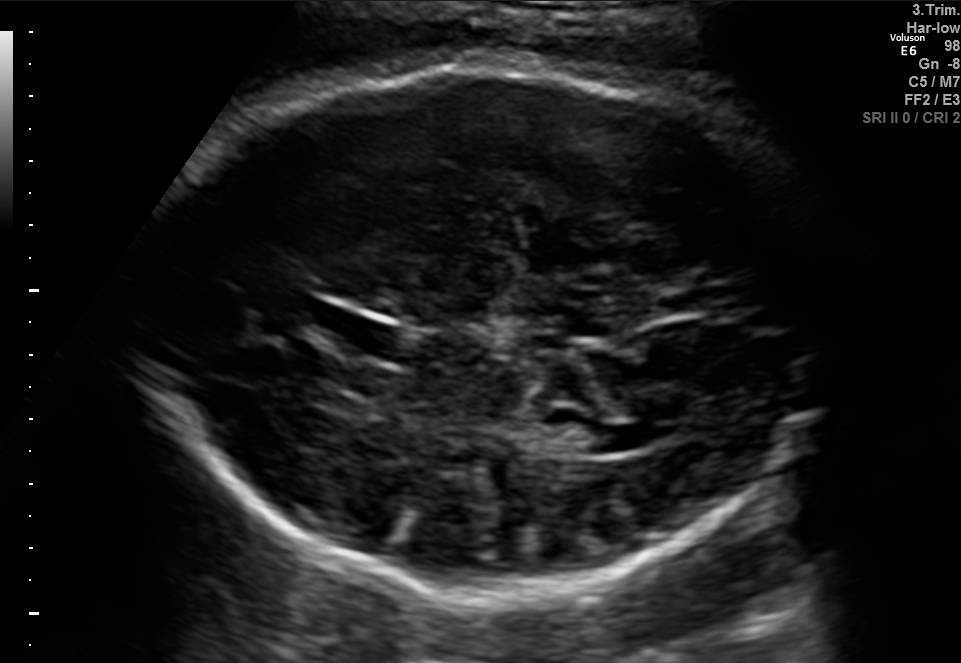
Fetal brain, trans-thalamic plane. Where is the lateral ventricle?

Lateral ventricle bounding box: [535,420,618,454]